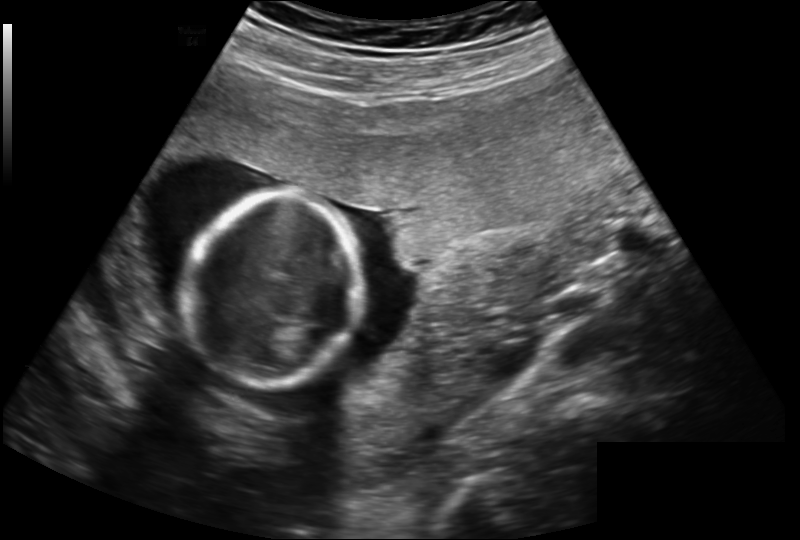
In this fetal head ultrasound, give bounding boxes for the head outline, cavum septum pellucidum (CSP), and lateral ventricle (LV), where visible. Image width: 161.5 mm.

Head: [188,193,364,388]